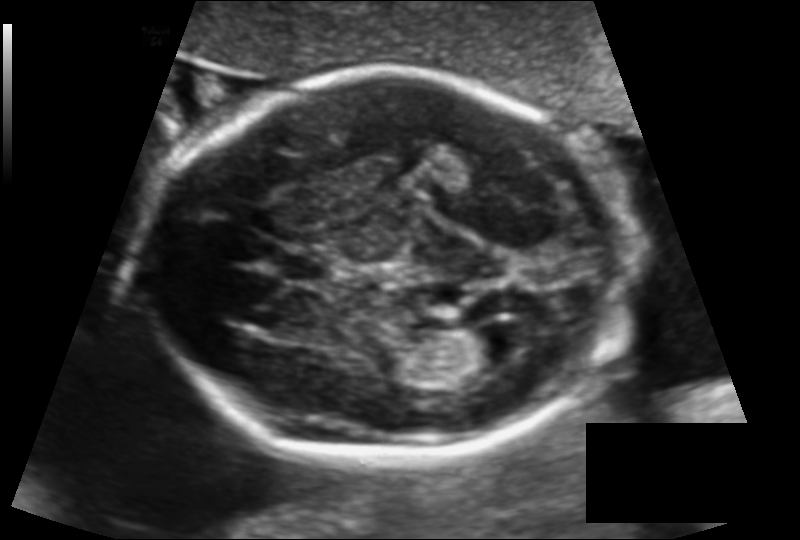
In this fetal head ultrasound, give bounding boxes for the head outline, cavum septum pellucidum (CSP), and lateral ventricle (LV), where visible. Image width: 103.5 mm.

Head: [146,70,632,457]
CSP: [278,248,338,283]
Lateral ventricle: [454,317,531,375]